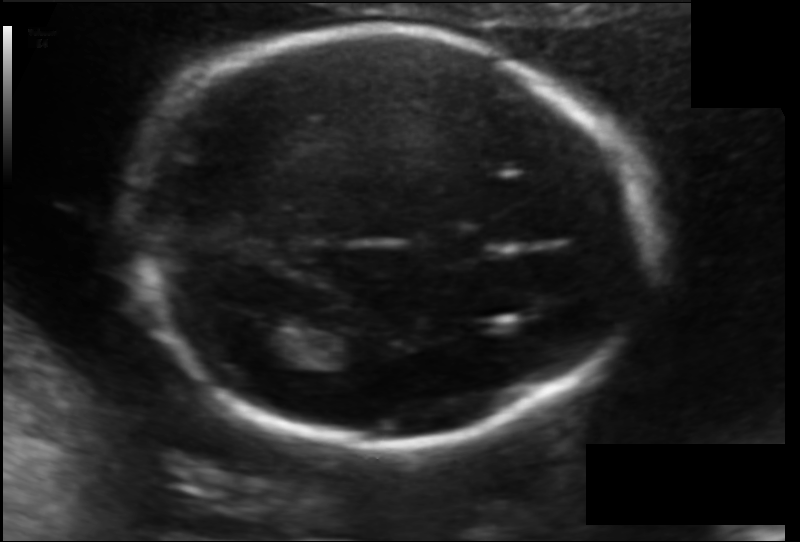
In this fetal head ultrasound, give bounding boxes for the head outline, cavum septum pellucidum (CSP), and lateral ventricle (LV), where visible. Image width: 91.4 mm.

Head: [141,33,654,450]
CSP: [421,228,482,261]
Lateral ventricle: [240,326,297,367]